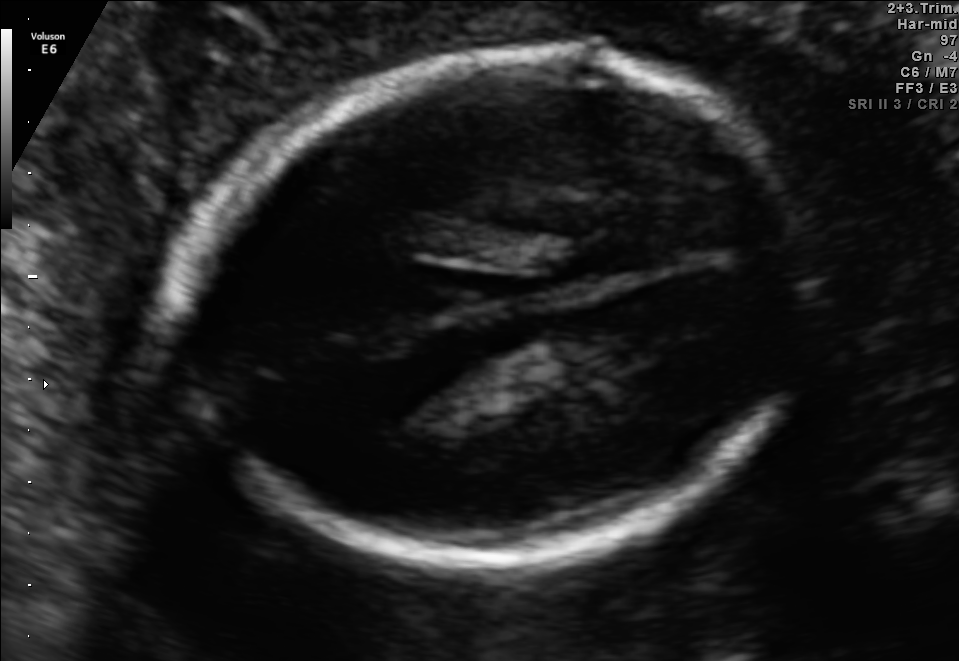
Fetal brain, trans-thalamic plane. Locate the fetal head and, if visible, the cavum septum pellucidum (CSP) and lateral ventricle (LV). Give bounding boxes as [x1,y1,x2,y2].

Head: [183,48,814,567]